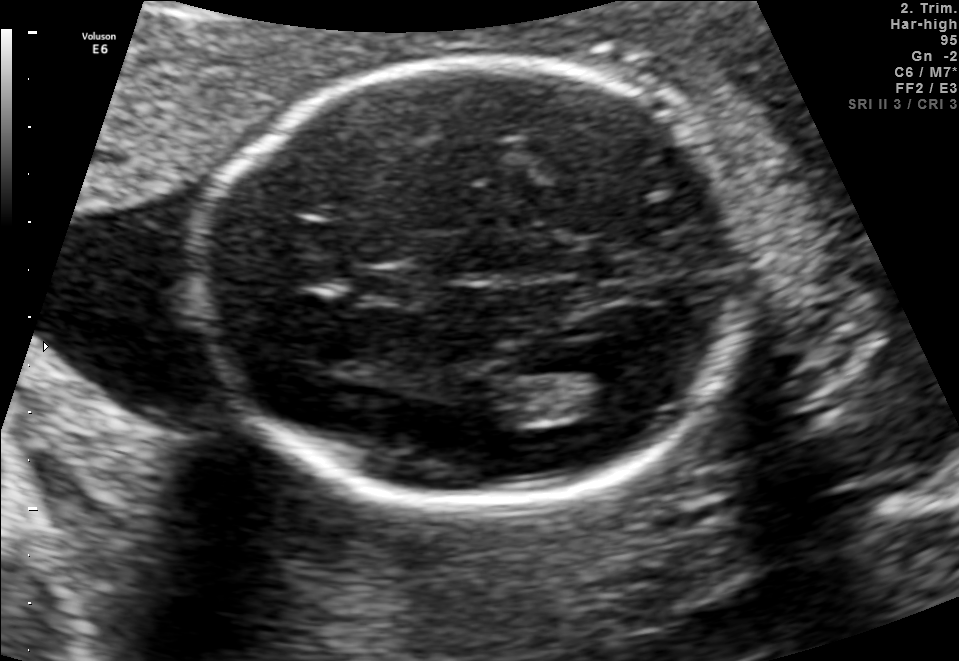
In this fetal brain, trans-thalamic plane, give the bounding box of the lateral ventricle.

[554,360,655,422]